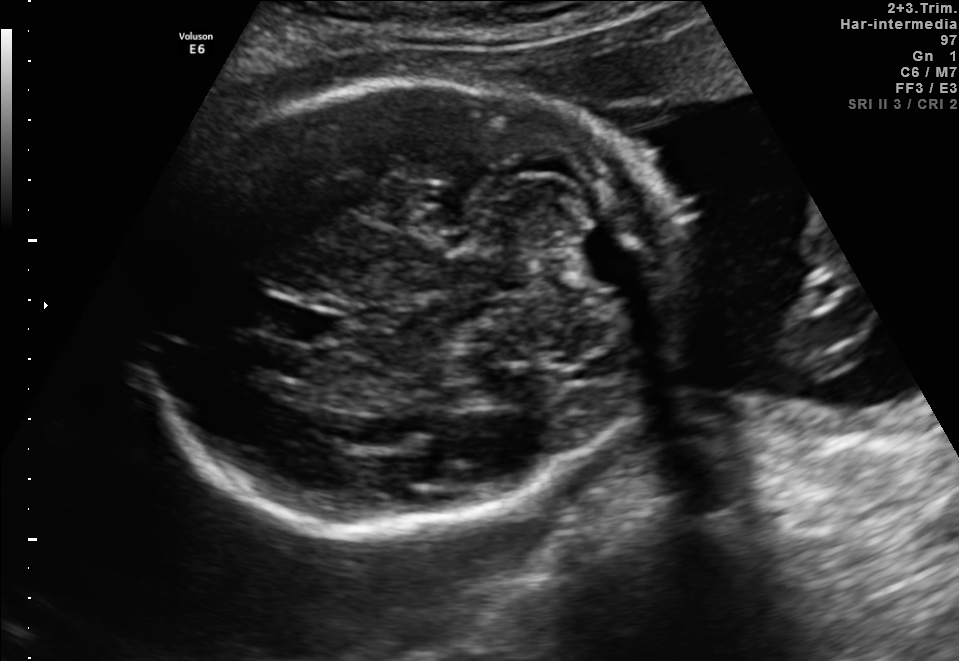
Fetal brain, trans-cerebellum plane. Where is the cavum septum pellucidum?

CSP bounding box: [250,291,333,351]